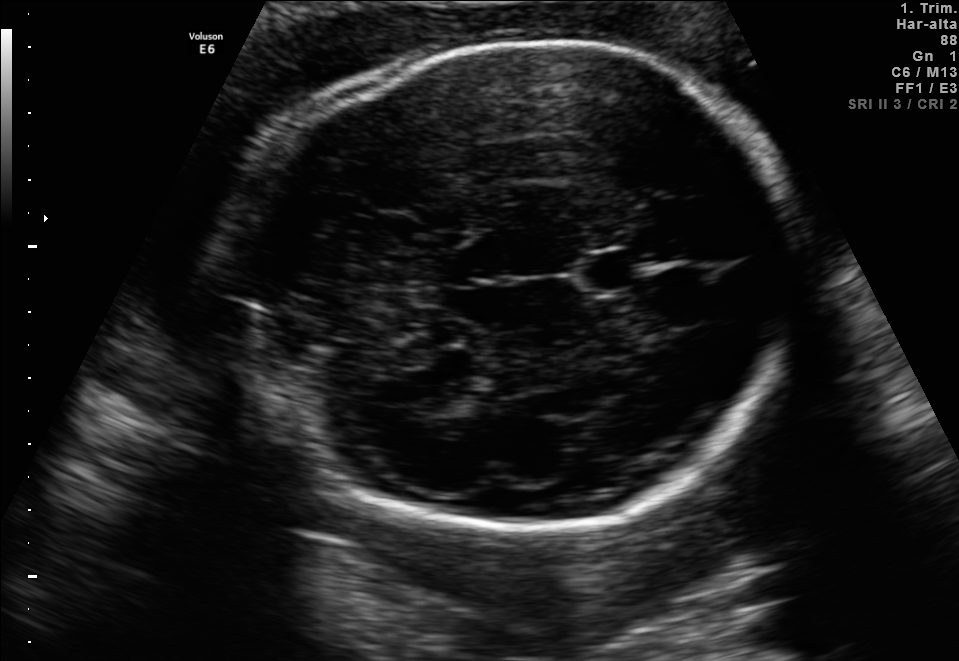
In this fetal brain, trans-thalamic plane, give the bounding box of the fetal head.

[228,40,799,527]